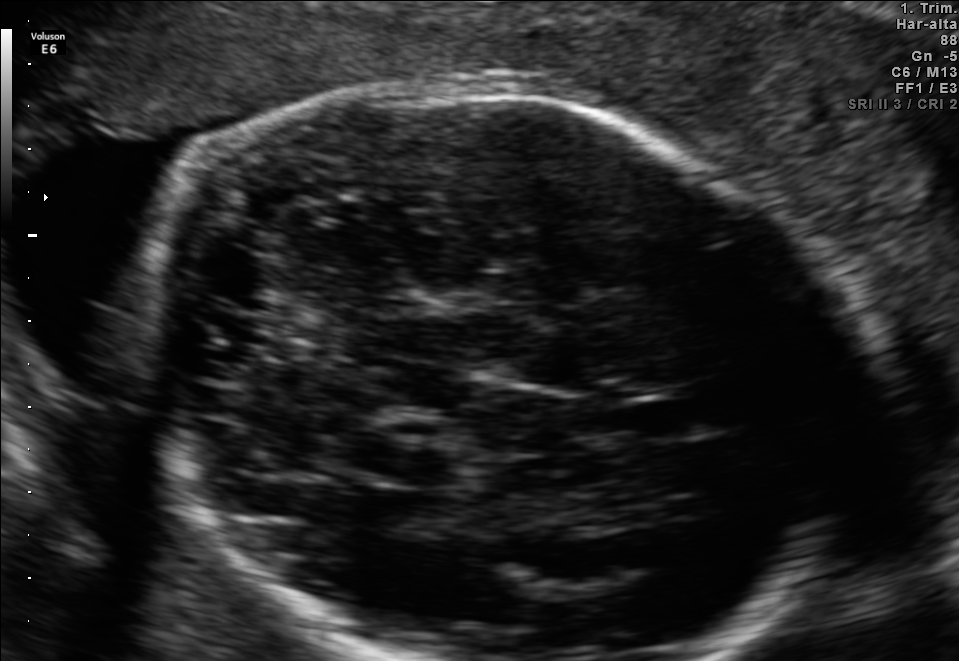
Fetal brain, trans-thalamic plane. Give [x1,y1,x2,y2] bounding boxes for each visible structure among: fetal head, CSP, LV.

Head: [131,72,838,657]